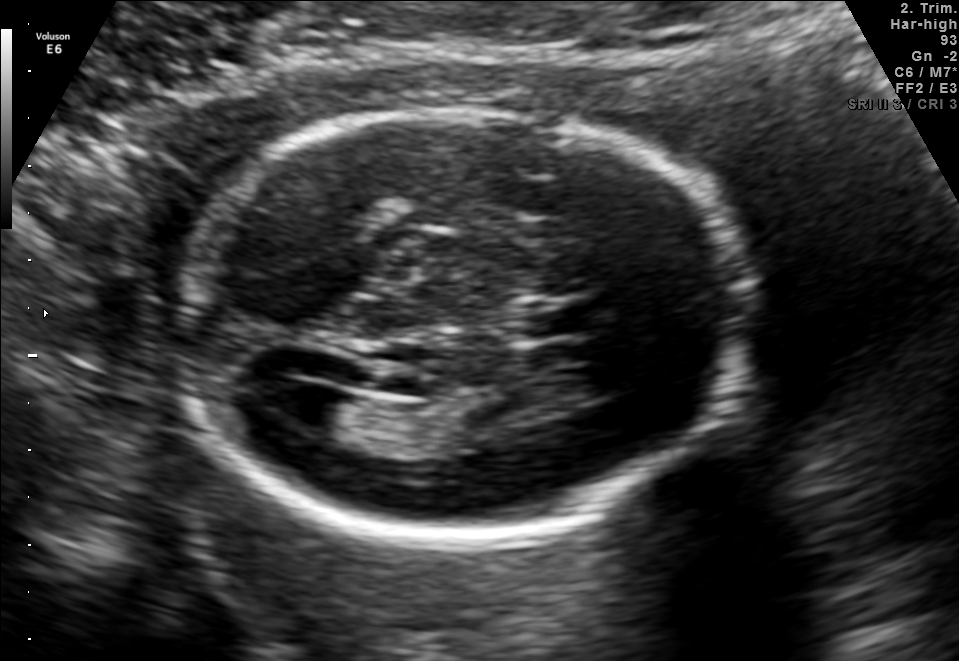
Fetal brain, trans-ventricular plane. Where is the cavum septum pellucidum?

CSP bounding box: [530,301,581,338]